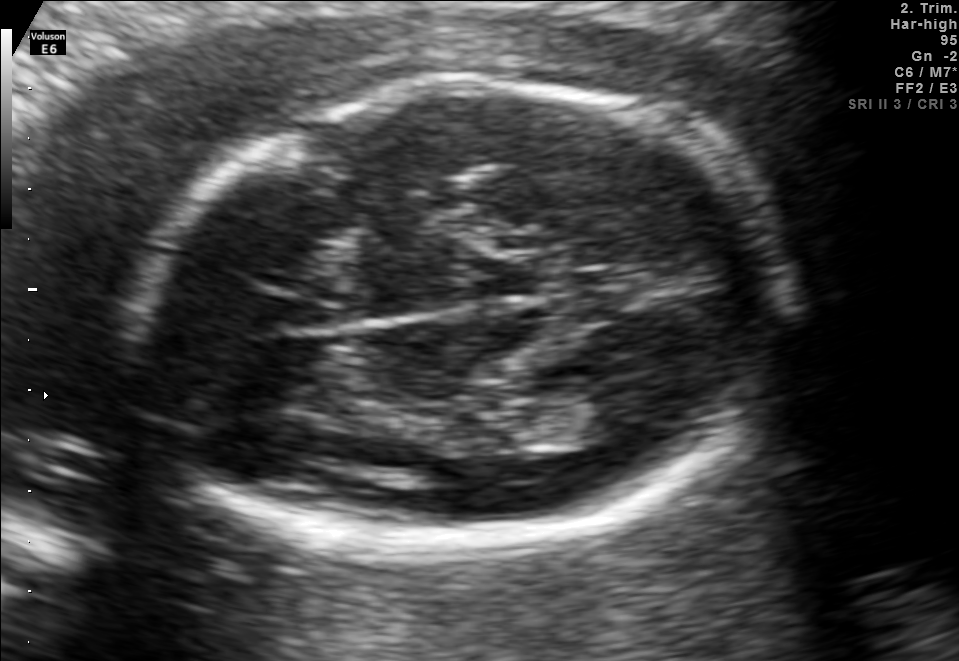
Fetal brain, trans-thalamic plane. Give [x1,y1,x2,y2] bounding boxes for each visible structure among: fetal head, CSP, LV.

Head: [133,81,790,548]
Lateral ventricle: [551,384,639,448]